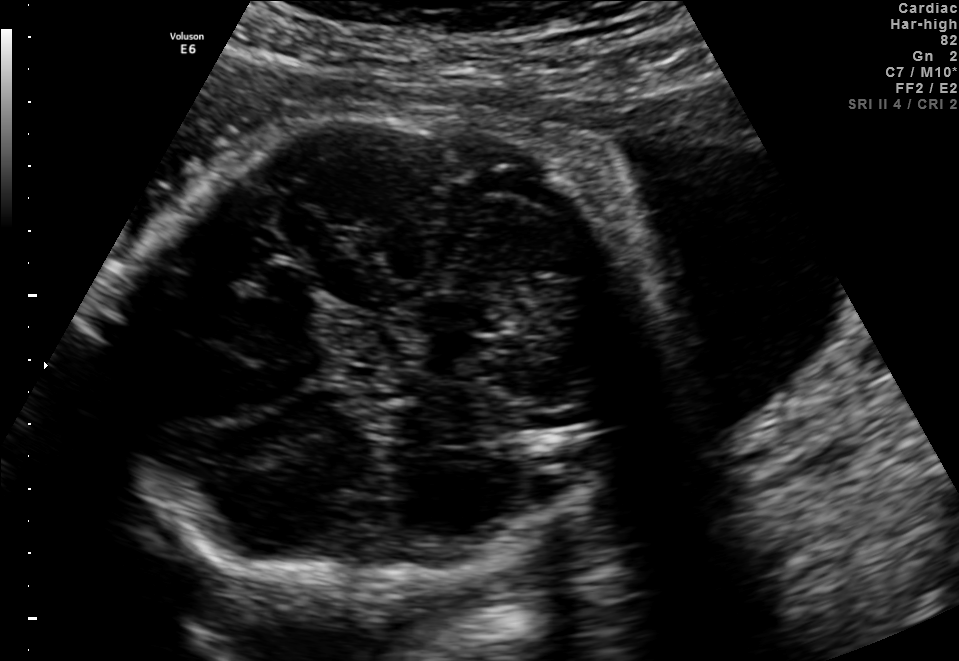
Fetal brain, trans-thalamic plane. Give [x1,y1,x2,y2] bounding boxes for each visible structure among: fetal head, CSP, LV.

Head: [116,99,637,608]